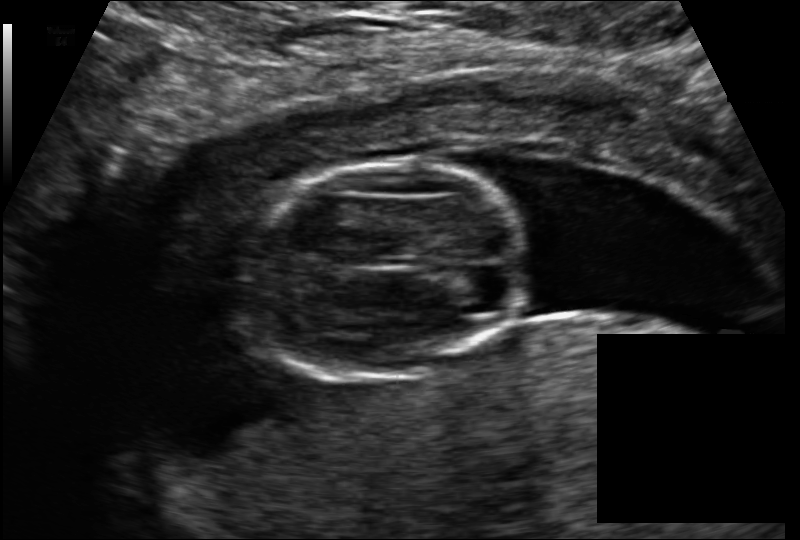
What is the fetal head circumference? Image width is 91.0 mm.

94.8 mm